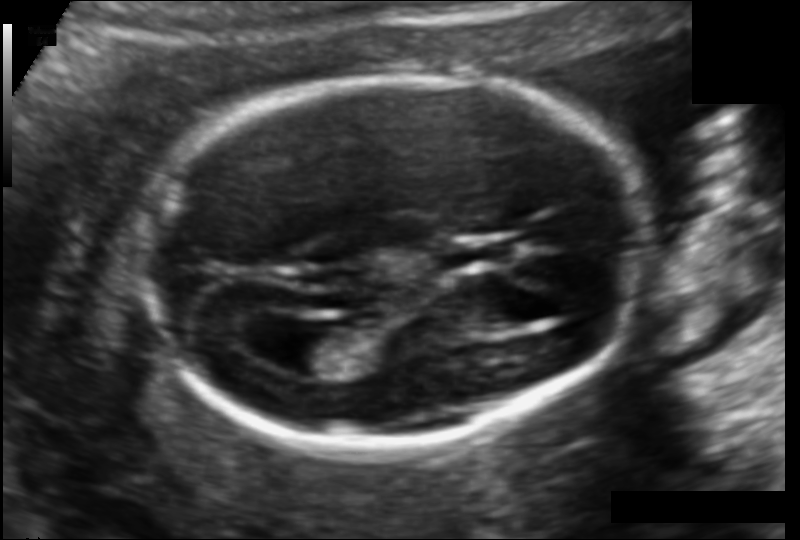
What is the fetal head circumference? Image width is 91.5 mm.

162.1 mm